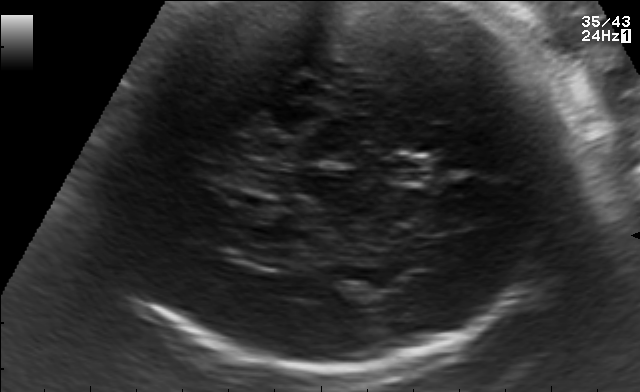
Fetal brain, trans-thalamic plane. Locate the cavum septum pellucidum.

CSP: [386,158,431,182]